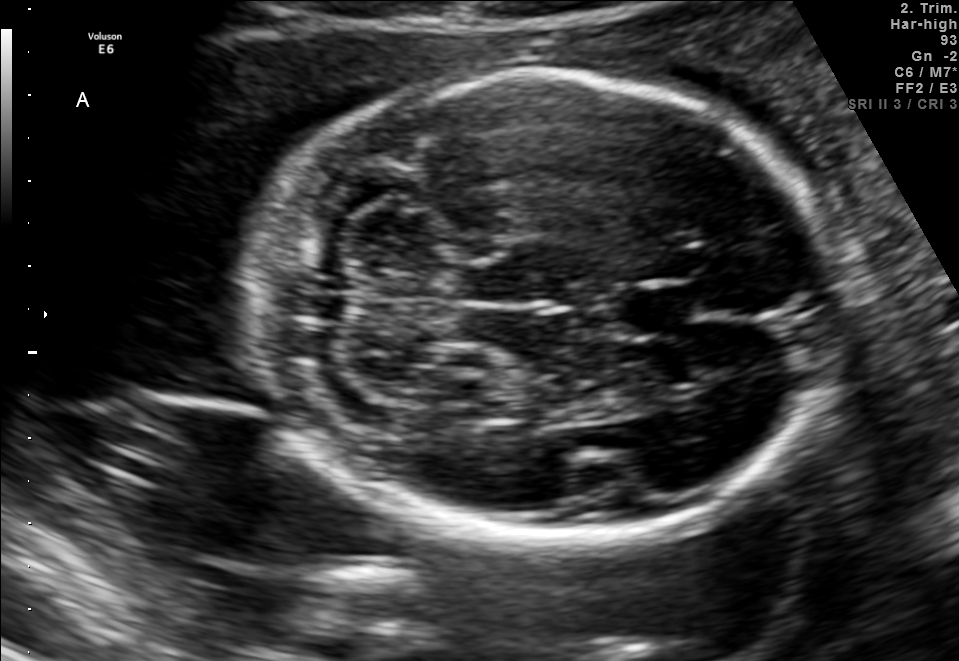
In this fetal brain, trans-cerebellum plane, give the bounding box of the fetal head.

[257,74,836,541]